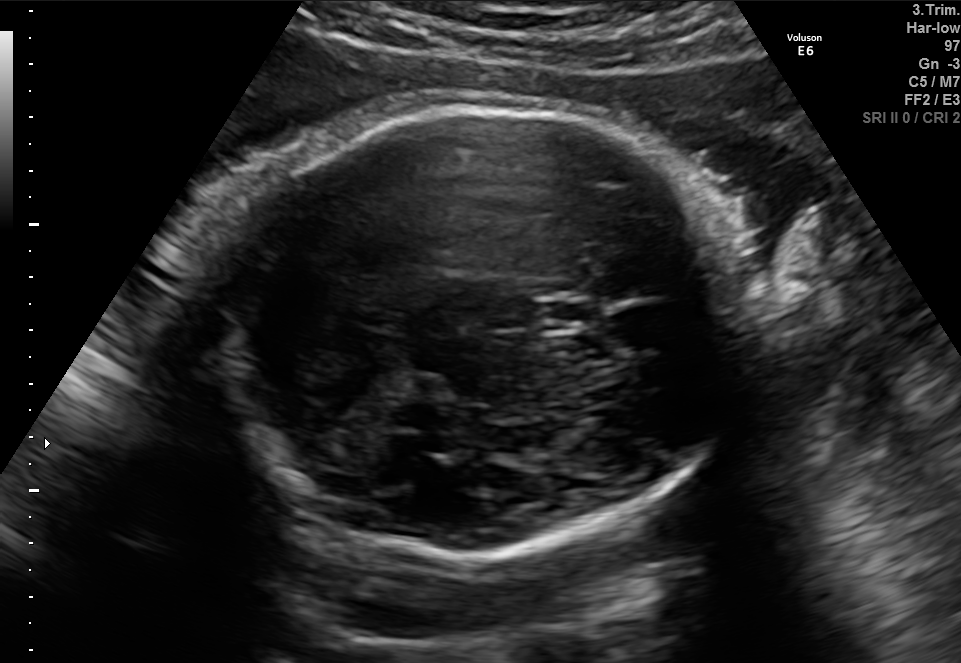
Fetal brain, trans-thalamic plane. Give [x1,y1,x2,y2] bounding boxes for each visible structure among: fetal head, CSP, LV.

Head: [218,105,755,558]
CSP: [534,299,596,330]